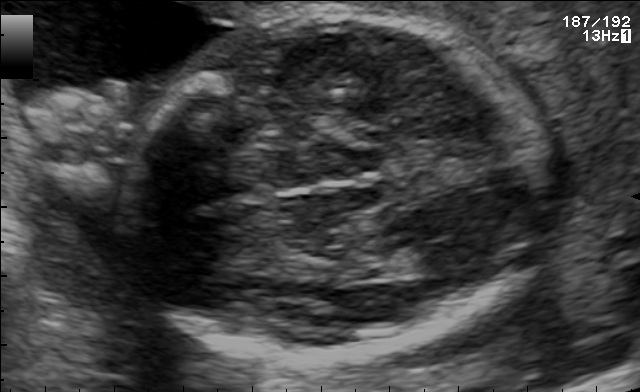
In this fetal brain, trans-thalamic plane, give bounding boxes for the head outline, cavum septum pellucidum (CSP), and lateral ventricle (LV), where visible.

Head: [114,14,550,358]